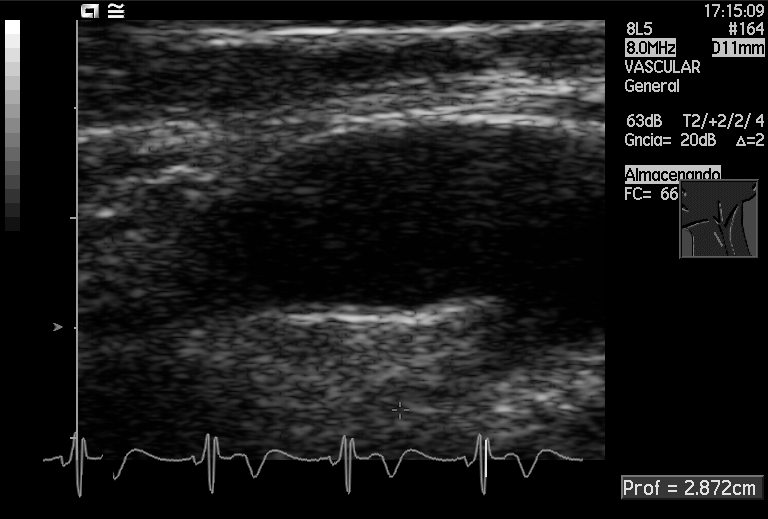
Which standard ultrasound plane is shown: fetal abdomen, fetal brain, fetal femur, fetal thorax, maternal cervix, or other? If it's fetal brain and one of the three standard brain planes (trans-thalamic, trans-cerebellum, trans-ventricular), name which.

Other